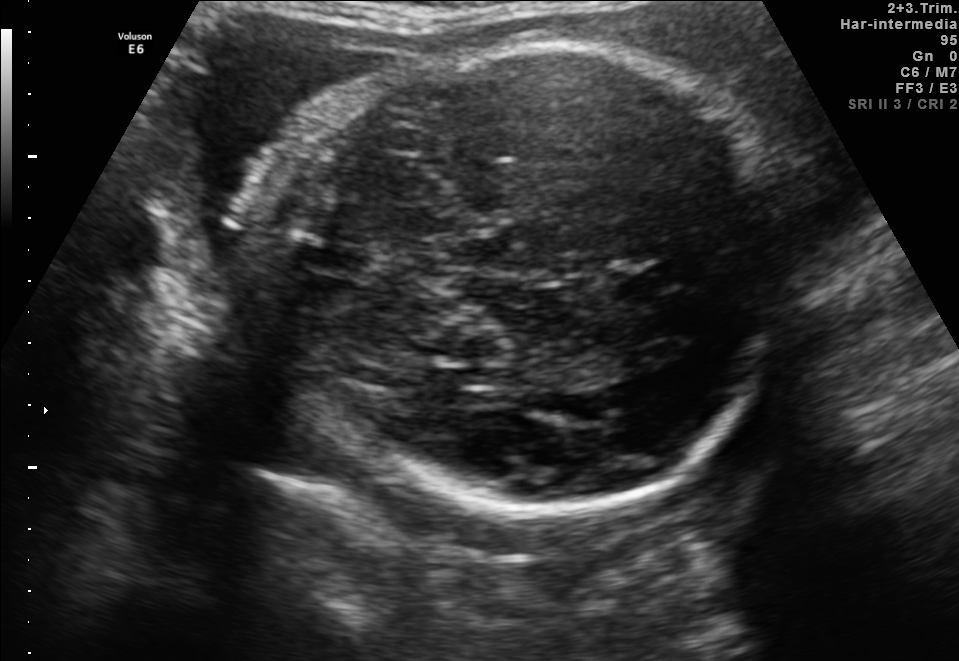
In this fetal brain, trans-thalamic plane, give the bounding box of the fetal head.

[273,38,782,529]